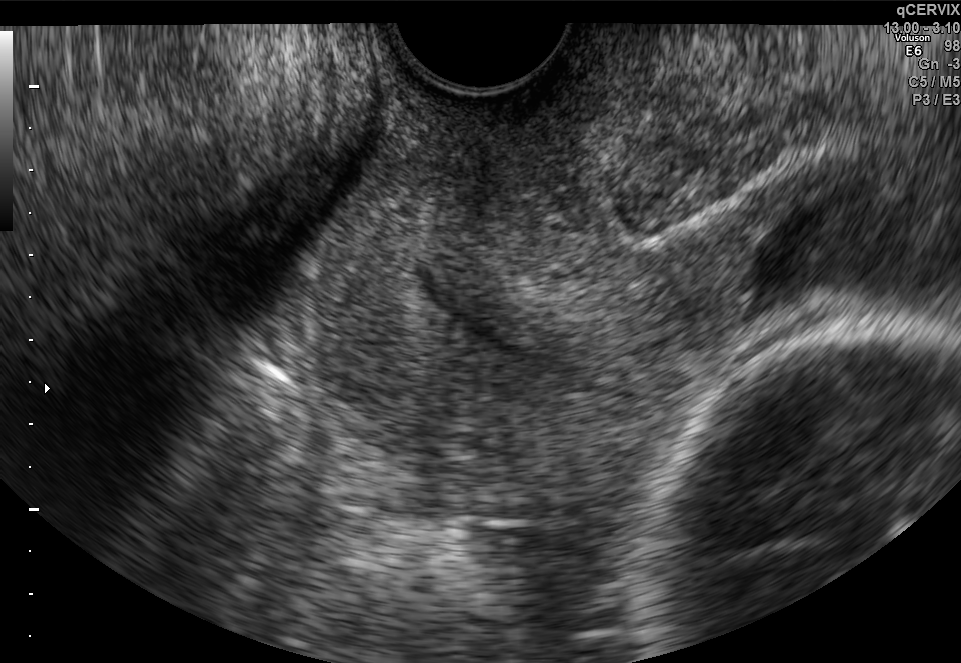
Classify this ultrasound image as one of these — fetal abdomen, fetal brain, fetal femur, fetal thorax, maternal cervix, or other. If it's fetal brain and one of the three standard brain planes (trans-thalamic, trans-cerebellum, trans-ventricular), name which.

Maternal cervix